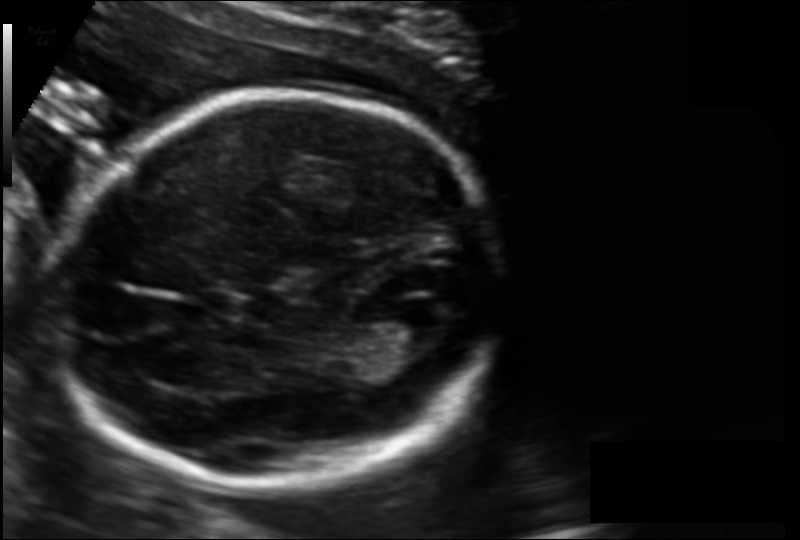
In this fetal head ultrasound, give the bounding box of the fetal head. Image width: 102.4 mm.

[60,91,498,488]